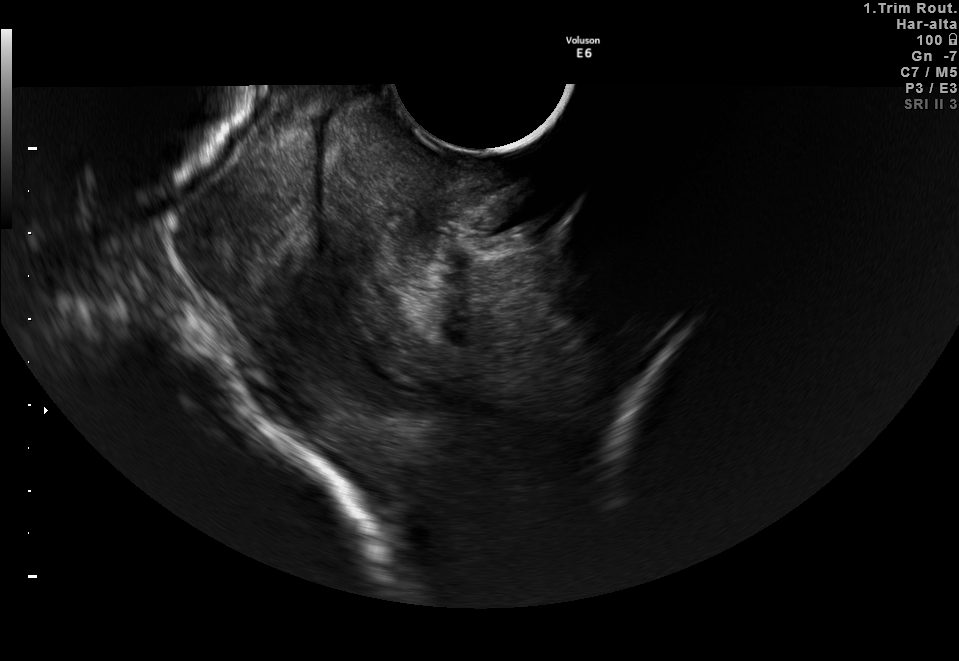
Identify the standard plane in this ultrasound image: fetal abdomen, fetal brain, fetal femur, fetal thorax, maternal cervix, or other. If it's fetal brain and one of the three standard brain planes (trans-thalamic, trans-cerebellum, trans-ventricular), name which.

Maternal cervix